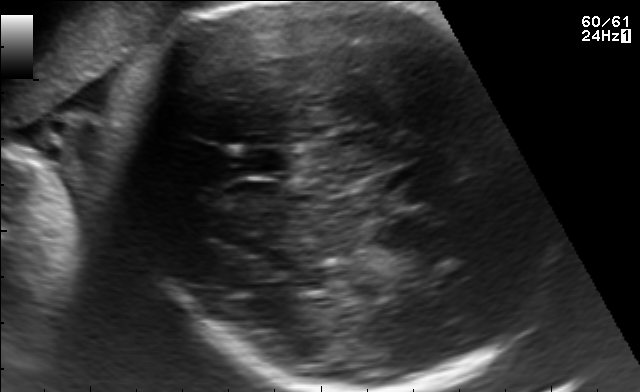
Fetal brain, trans-thalamic plane. Give [x1,y1,x2,y2] bounding boxes for each visible structure among: fetal head, CSP, LV.

Head: [137,3,525,389]